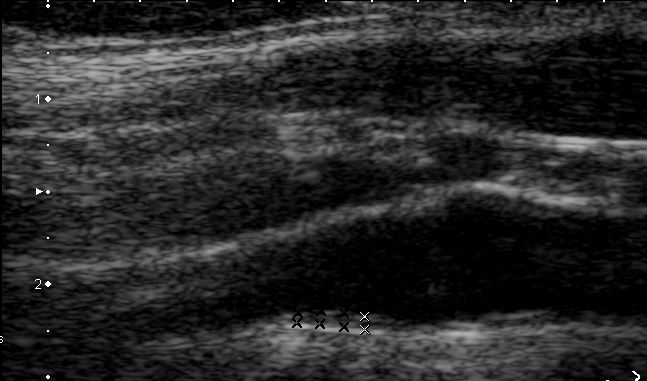
This is a 2D ultrasound frame. Does it show fetal abdomen, fetal brain, fetal femur, fetal thorax, maternal cervix, or other? If it's fetal brain and one of the three standard brain planes (trans-thalamic, trans-cerebellum, trans-ventricular), name which.

Other